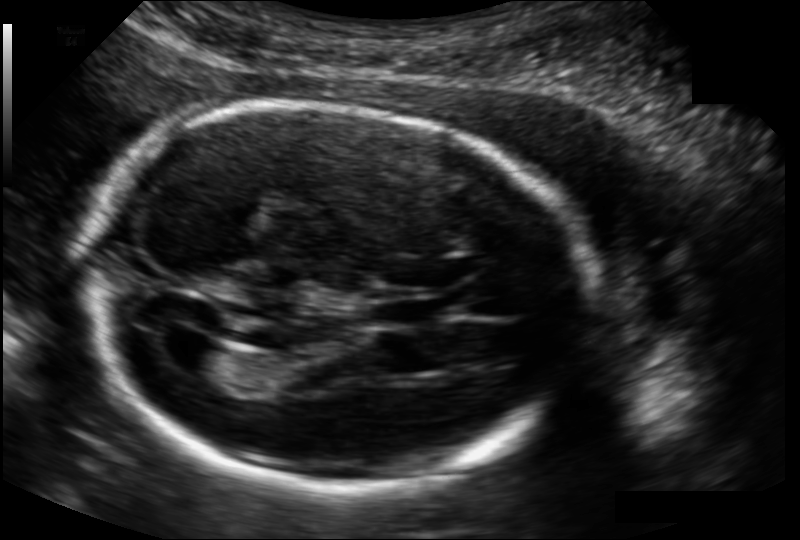
Fetal head ultrasound. Image width: 107.6 mm. Locate the fetal head.

Head: [90,107,586,489]